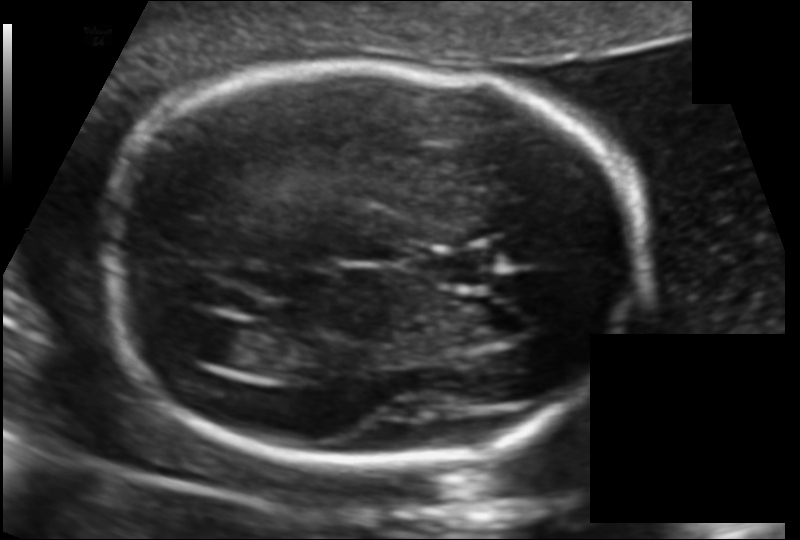
Fetal head ultrasound. Image width: 93.9 mm. Where is the cavum septum pellucidum?

CSP bounding box: [423,251,496,289]